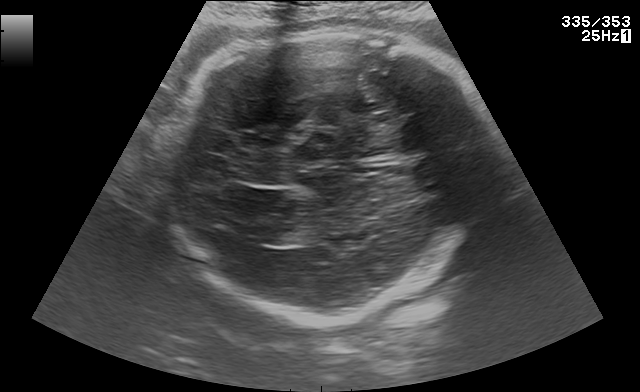
In this fetal brain, trans-thalamic plane, give the bounding box of the fetal head.

[169,26,502,321]